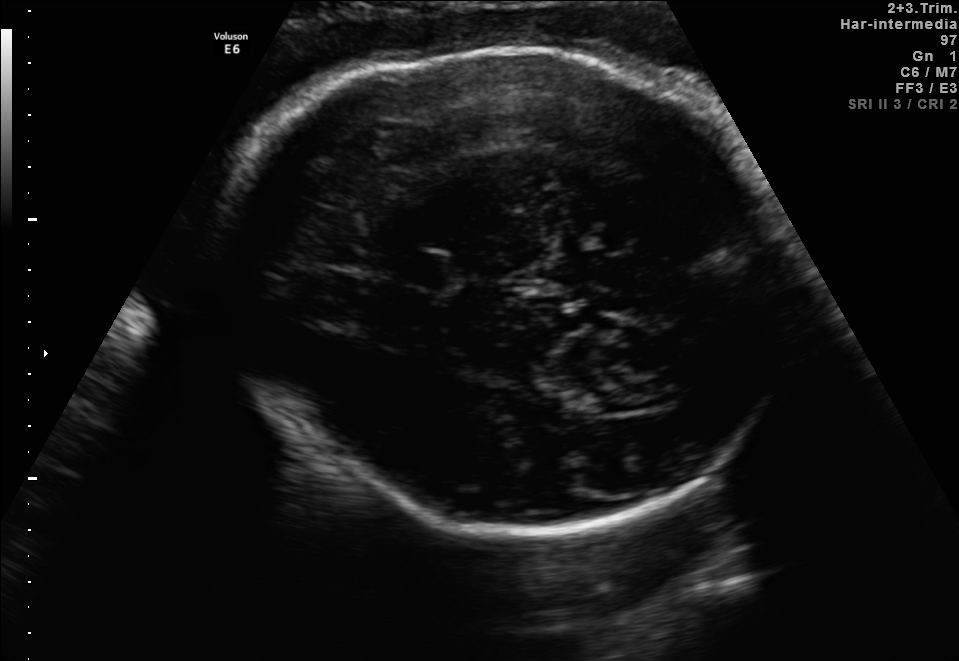
Fetal brain, trans-thalamic plane. Locate the fetal head and, if visible, the cavum septum pellucidum (CSP) and lateral ventricle (LV). Give bounding boxes as [x1,y1,x2,y2].

Head: [206,46,807,531]
CSP: [403,252,452,290]
Lateral ventricle: [584,378,671,419]